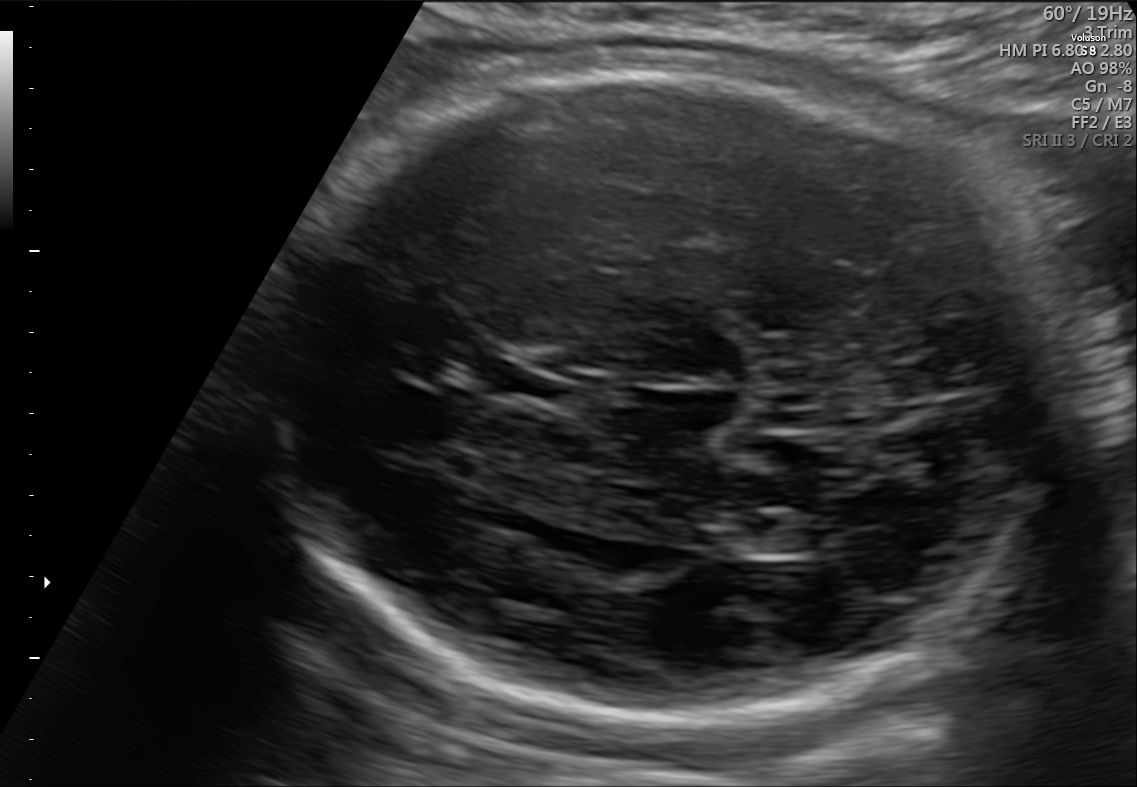
Fetal brain, trans-ventricular plane. Give [x1,y1,x2,y2] bounding boxes for each visible structure among: fetal head, CSP, LV.

Head: [260,56,1100,733]